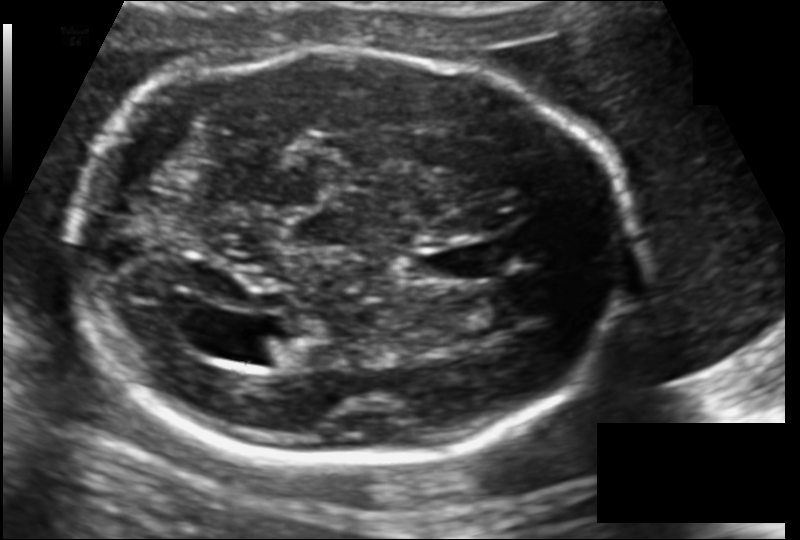
Fetal head ultrasound. Image width: 110.0 mm. Locate the cavum septum pellucidum.

CSP: [416,238,501,288]